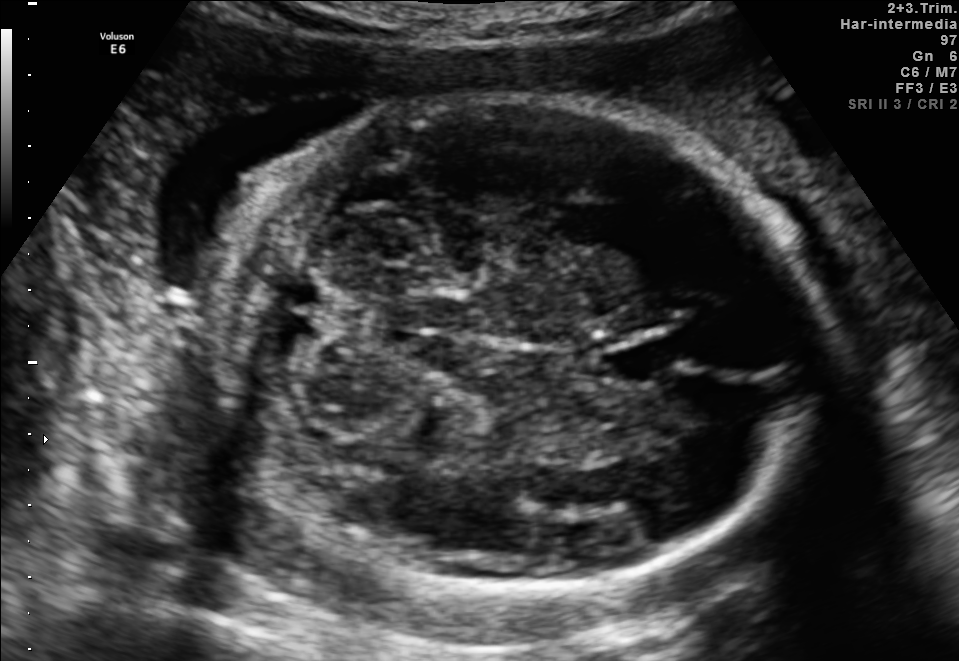
Fetal brain, trans-cerebellum plane. Where is the fetal head?

Head bounding box: [202,94,823,583]